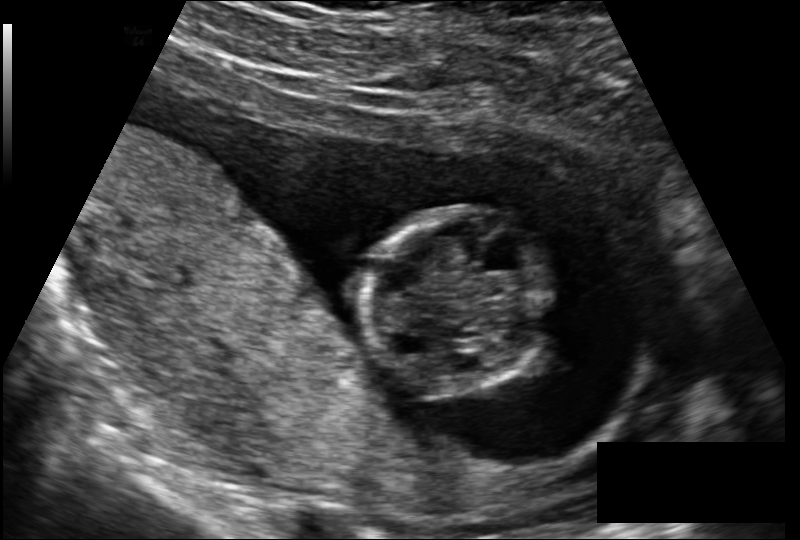
Fetal head ultrasound. Image width: 105.1 mm. Locate the fetal head and, if visible, the cavum septum pellucidum (CSP) and lateral ventricle (LV). Give bounding boxes as [x1,y1,x2,y2].

Head: [360,208,552,395]